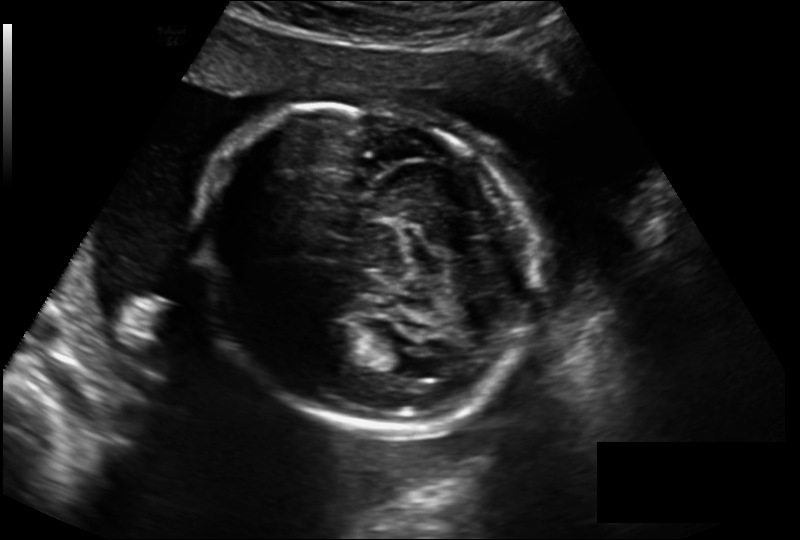
Fetal head ultrasound. Image width: 168.7 mm. Locate the fetal head.

Head: [196,104,537,433]